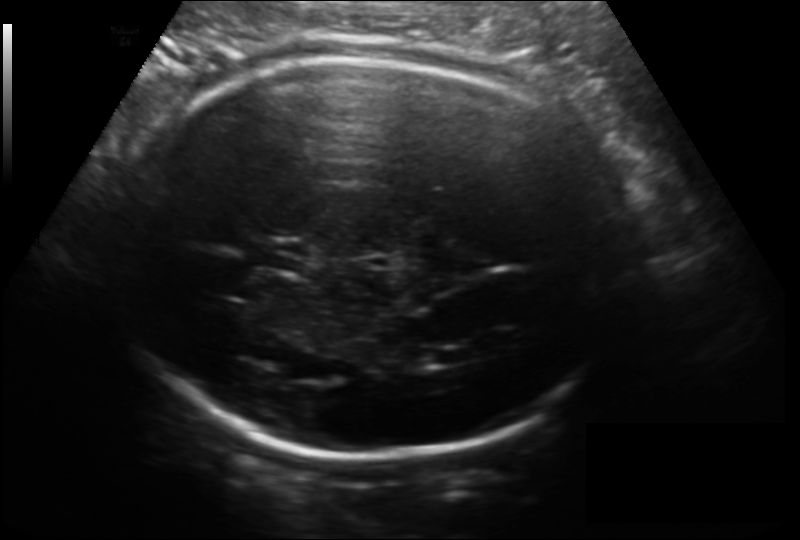
In this fetal head ultrasound, give the bounding box of the fetal head. Image width: 133.1 mm.

[109,59,629,457]